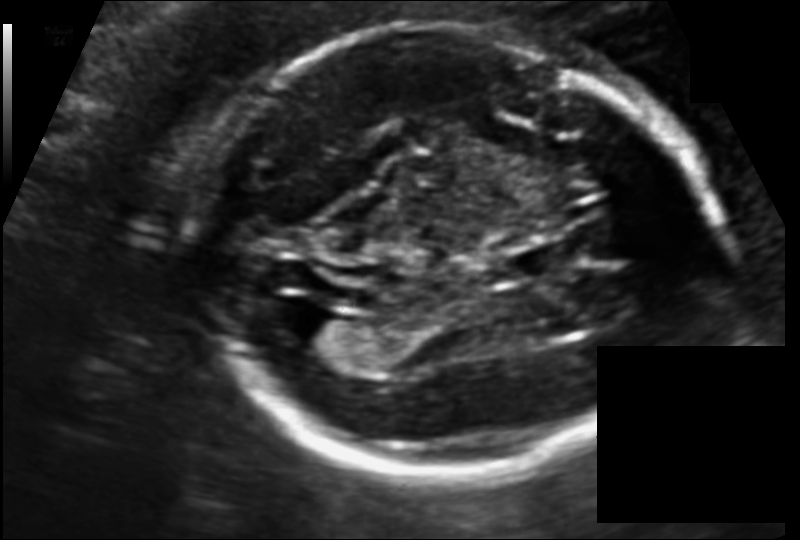
What is the fetal head circumference? Image width is 94.5 mm.

184.6 mm